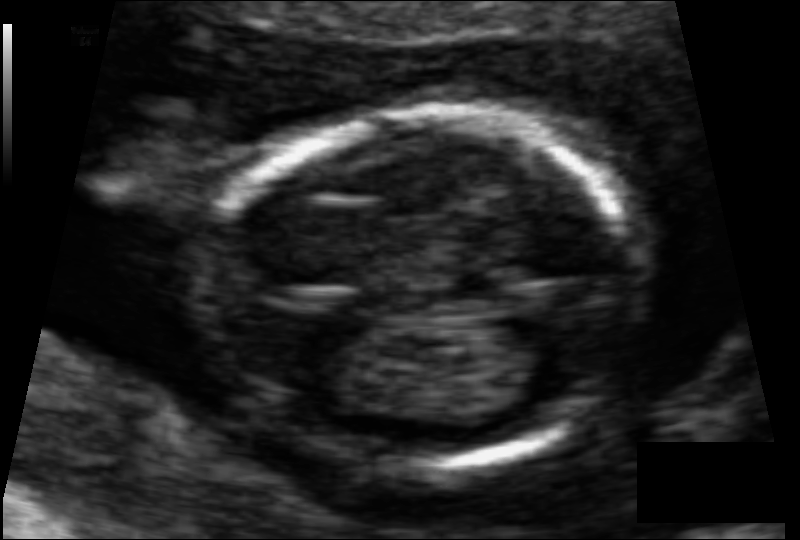
Measure the fetal head circumference shown in this ultrasound image. Image width: 52.3 mm.

Head circumference: 84.1 mm.